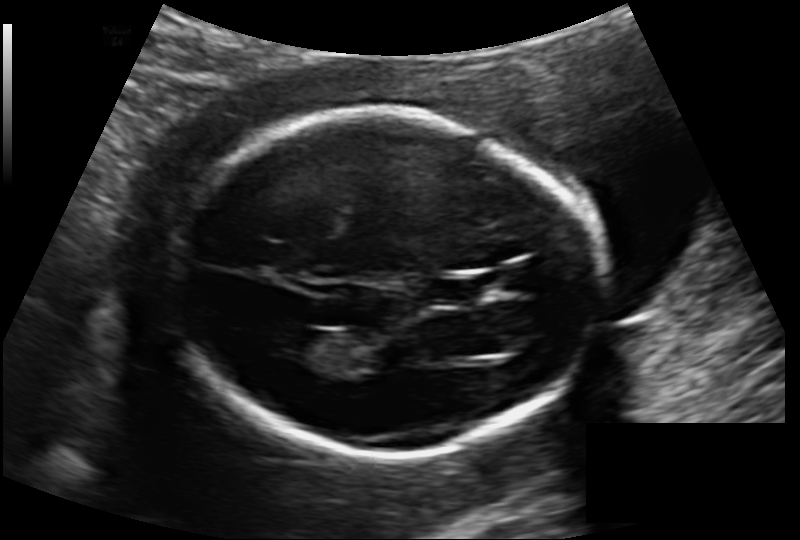
Fetal head ultrasound. Image width: 106.3 mm. Locate the cavum septum pellucidum.

CSP: [433,276,480,305]